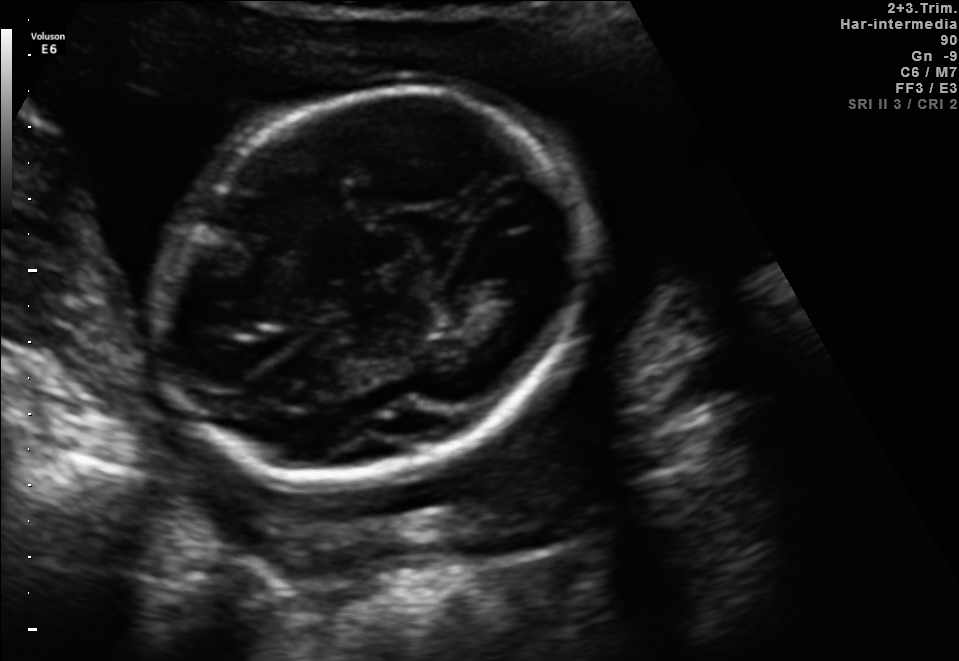
Fetal brain, trans-thalamic plane. Locate the fetal head.

Head: [157,82,588,489]